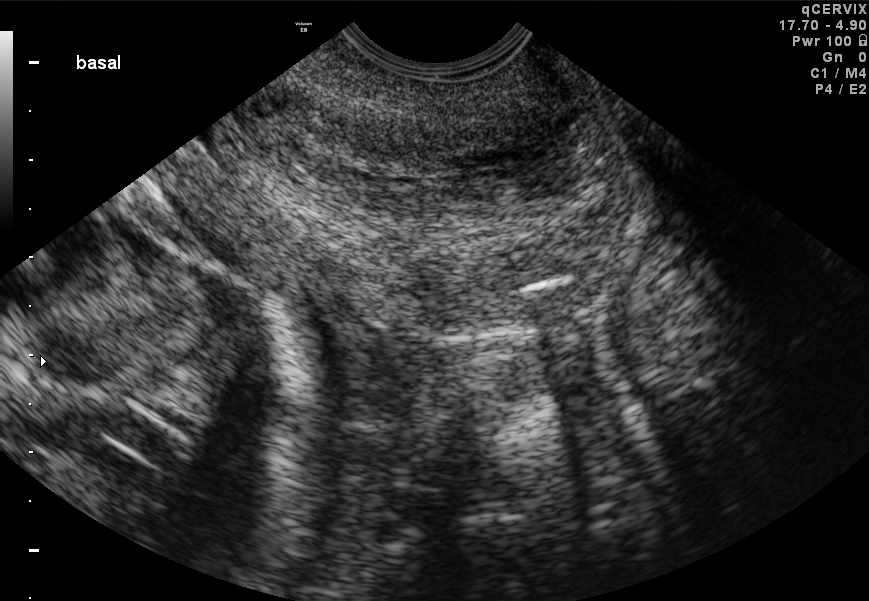
Identify the standard plane in this ultrasound image: fetal abdomen, fetal brain, fetal femur, fetal thorax, maternal cervix, or other. If it's fetal brain and one of the three standard brain planes (trans-thalamic, trans-cerebellum, trans-ventricular), name which.

Maternal cervix